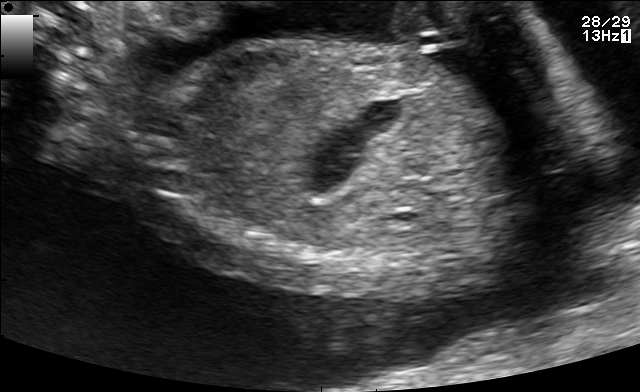
Which standard ultrasound plane is shown: fetal abdomen, fetal brain, fetal femur, fetal thorax, maternal cervix, or other? If it's fetal brain and one of the three standard brain planes (trans-thalamic, trans-cerebellum, trans-ventricular), name which.

Other